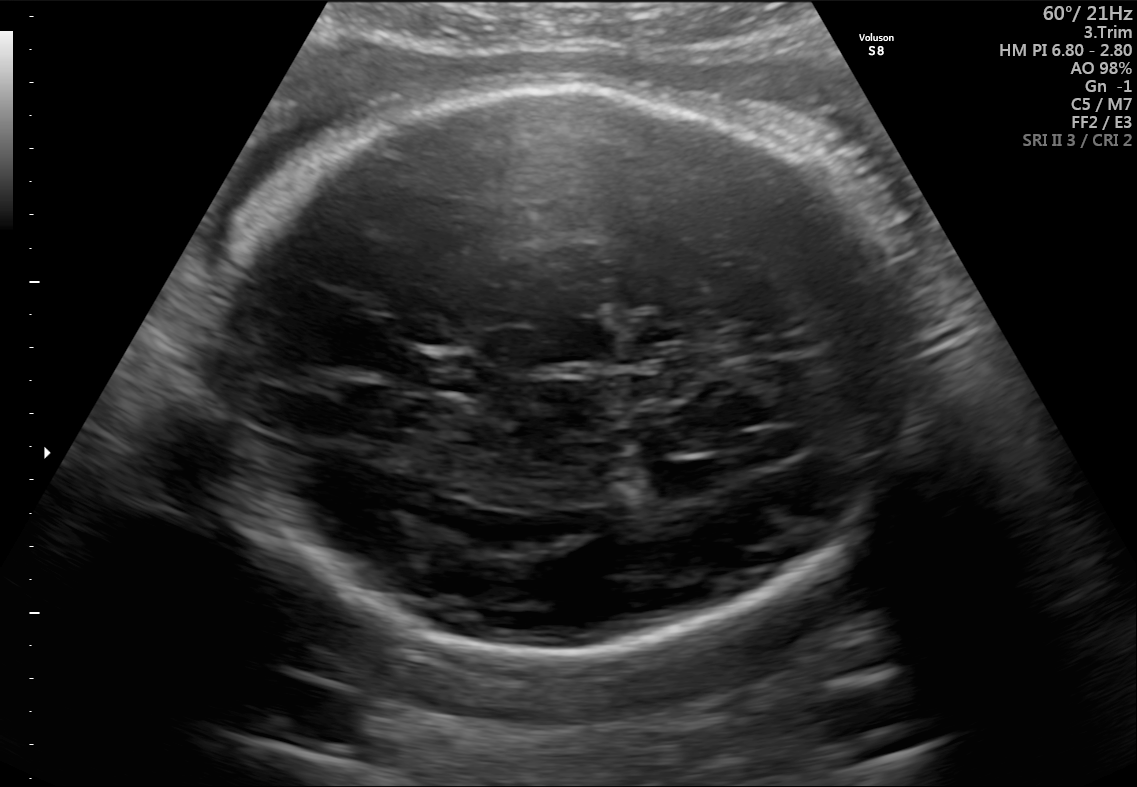
In this fetal brain, trans-thalamic plane, give the bounding box of the cavum septum pellucidum.

[415,353,483,393]